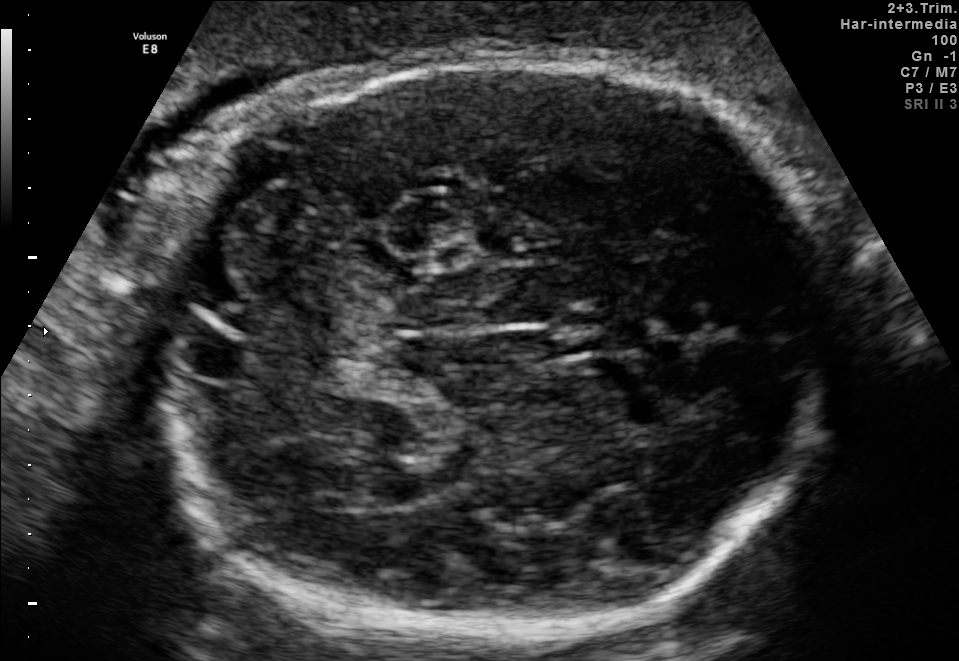
Fetal brain, trans-cerebellum plane. Where is the fetal head?

Head bounding box: [155,57,834,638]